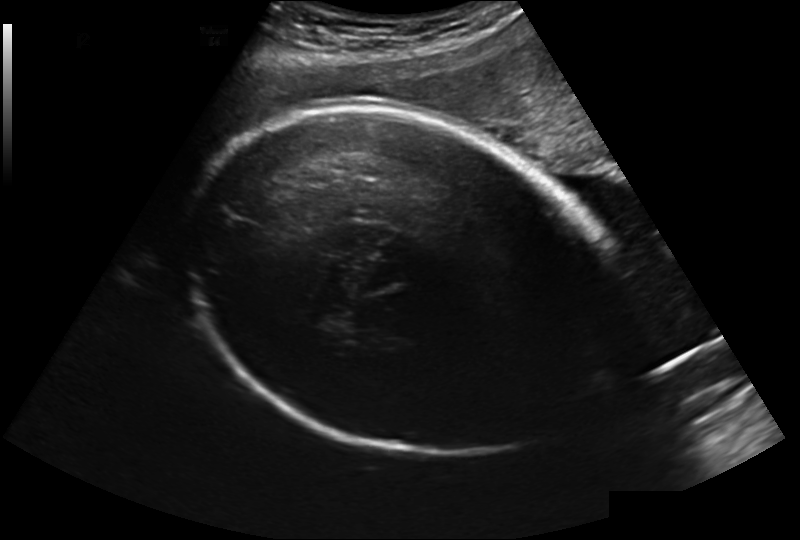
Fetal head ultrasound. Image width: 192.6 mm. Give [x1,y1,x2,y2] bounding boxes for each visible structure among: fetal head, CSP, LV.

Head: [185,109,611,455]